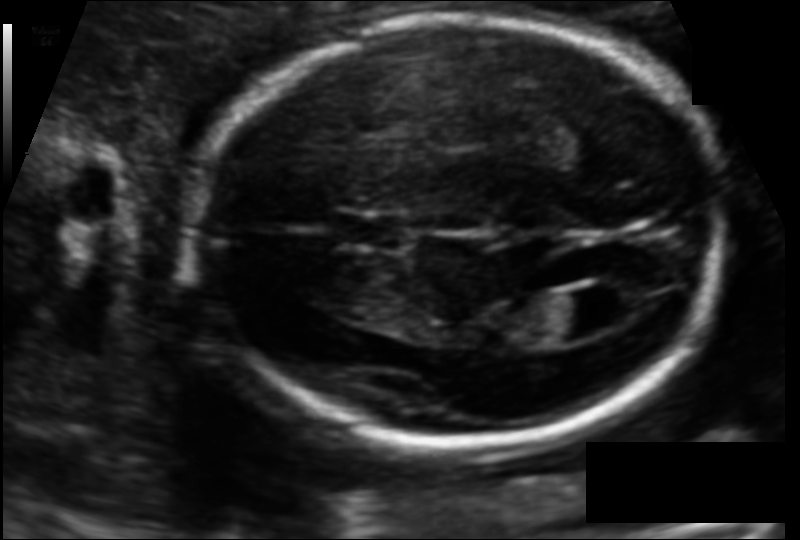
Estimate the fetal head circumference from this 2D ultrasound. Image width: 90.0 mm.

Head circumference: 174.2 mm.